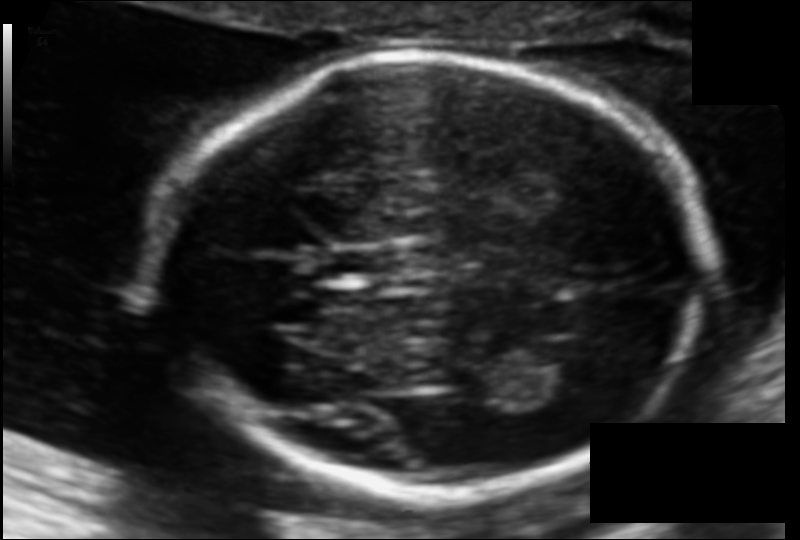
In this fetal head ultrasound, give the bounding box of the fetal head. Image width: 86.8 mm.

[154,54,704,491]